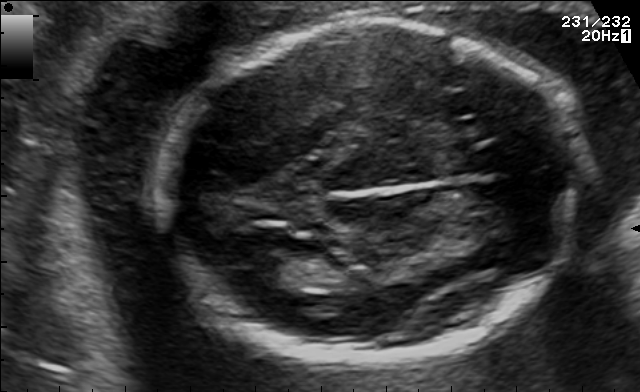
In this fetal brain, trans-thalamic plane, give bounding boxes for the head outline, cavum septum pellucidum (CSP), and lateral ventricle (LV), where visible.

Head: [154,20,582,362]
Lateral ventricle: [241,248,314,290]